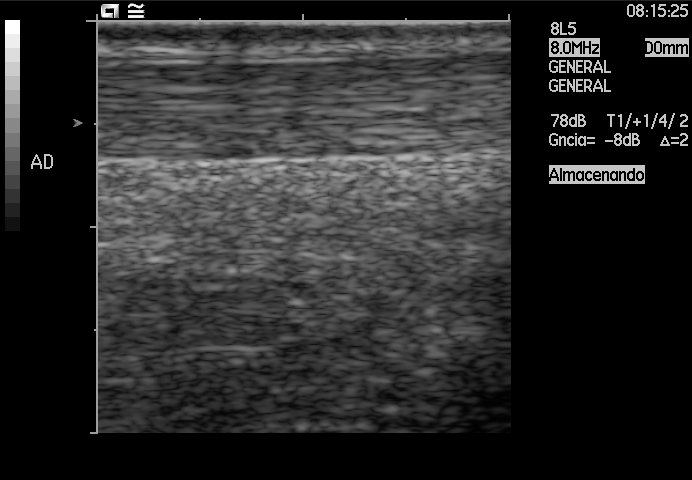
This is a 2D ultrasound frame. Does it show fetal abdomen, fetal brain, fetal femur, fetal thorax, maternal cervix, or other? If it's fetal brain and one of the three standard brain planes (trans-thalamic, trans-cerebellum, trans-ventricular), name which.

Other